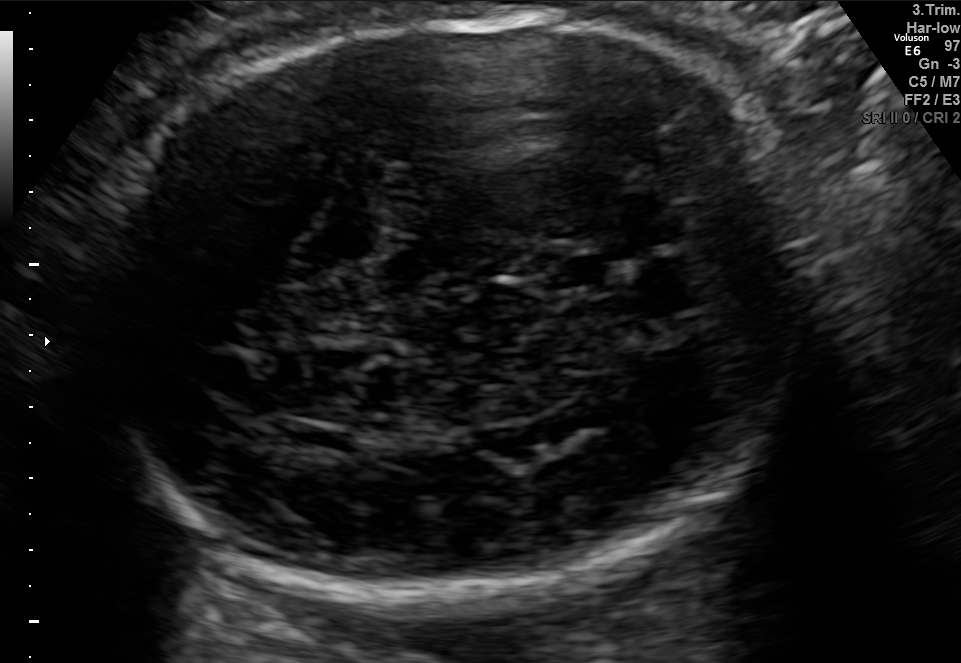
Fetal brain, trans-thalamic plane. Locate the lateral ventricle.

Lateral ventricle: [283,417,351,460]